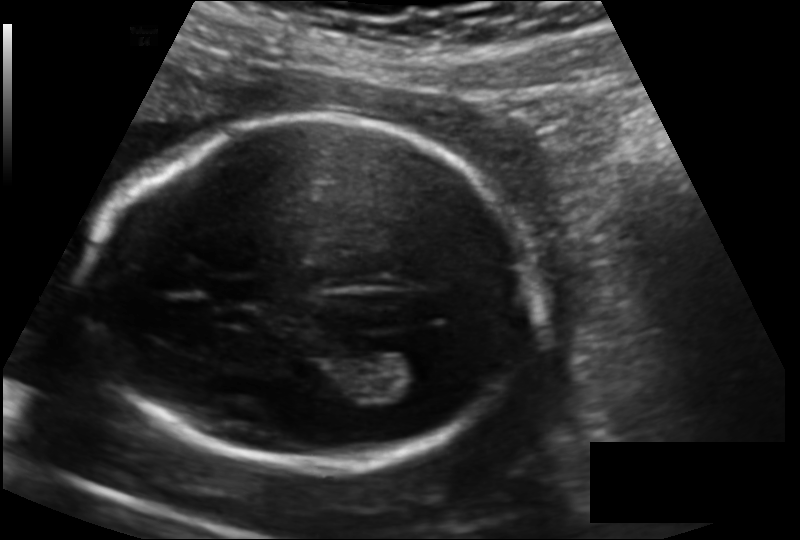
Fetal head ultrasound. Image width: 111.4 mm. Where is the cavum septum pellucidum?

CSP bounding box: [210,277,262,303]